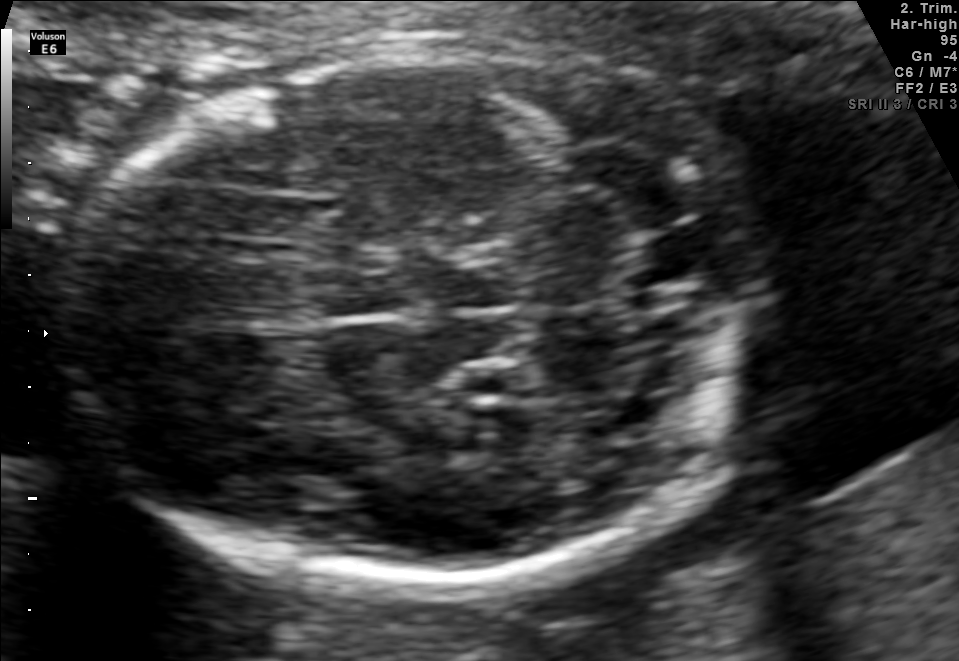
In this fetal brain, trans-cerebellum plane, give the bounding box of the fetal head.

[69,49,764,592]